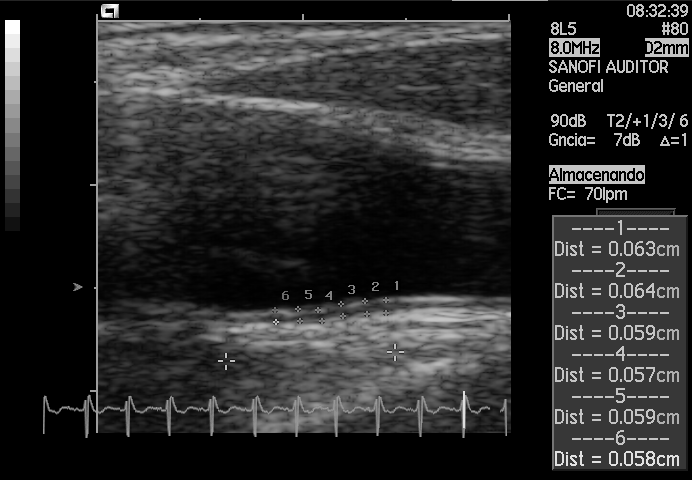
Which standard ultrasound plane is shown: fetal abdomen, fetal brain, fetal femur, fetal thorax, maternal cervix, or other? If it's fetal brain and one of the three standard brain planes (trans-thalamic, trans-cerebellum, trans-ventricular), name which.

Other